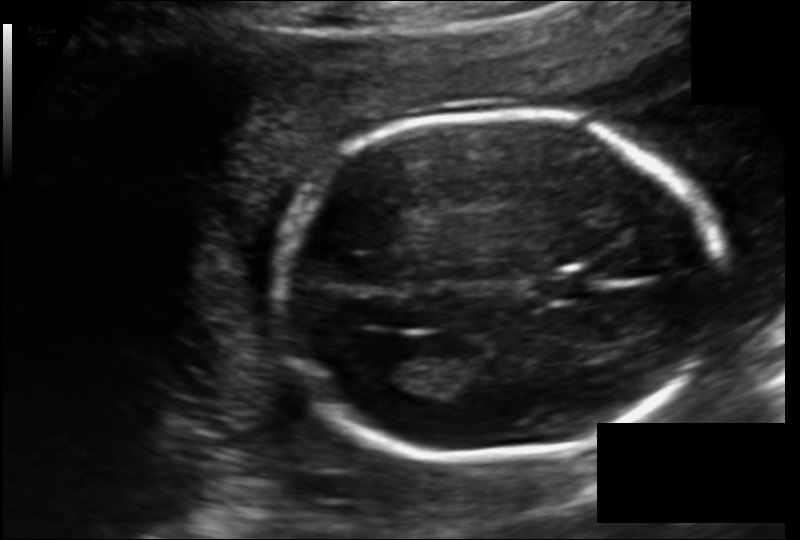
Fetal head ultrasound. Image width: 107.8 mm. Locate the fetal head.

Head: [274,110,729,454]